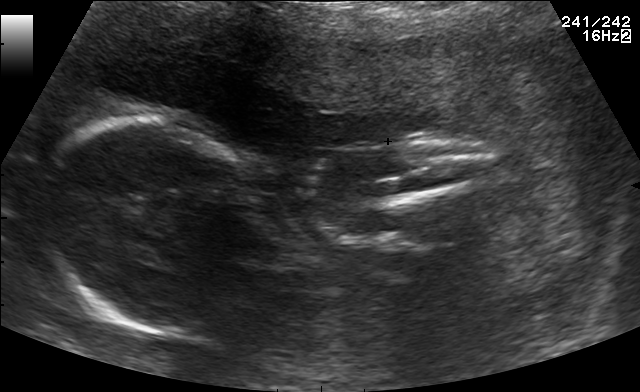
This is a 2D ultrasound frame. Does it show fetal abdomen, fetal brain, fetal femur, fetal thorax, maternal cervix, or other? If it's fetal brain and one of the three standard brain planes (trans-thalamic, trans-cerebellum, trans-ventricular), name which.

Other